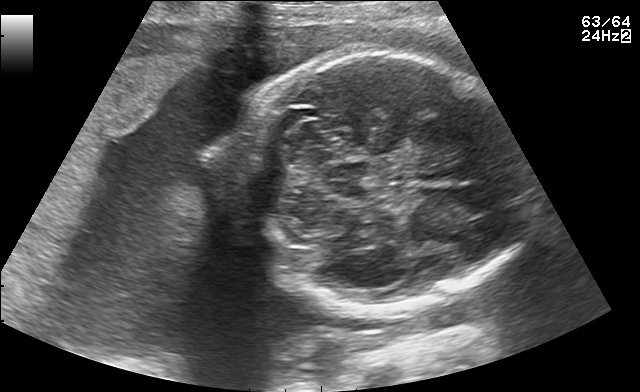
Fetal brain, trans-cerebellum plane. Where is the fetal head?

Head bounding box: [234,54,521,313]